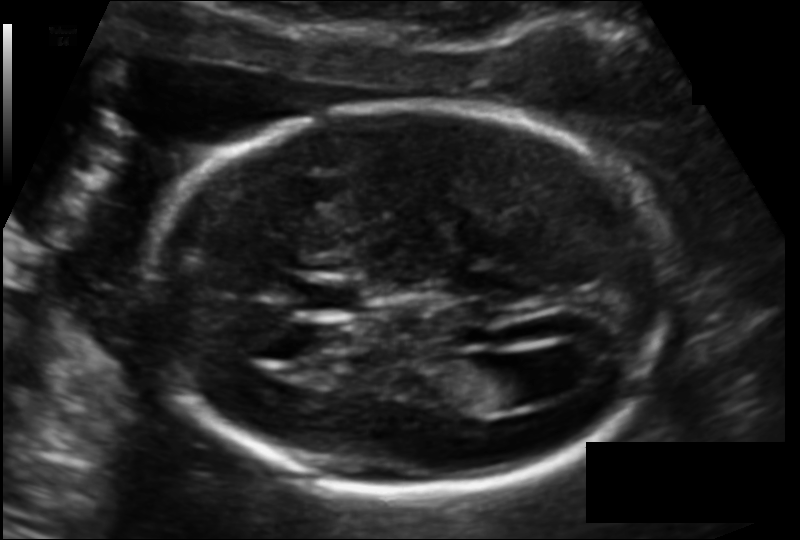
Fetal head ultrasound. Image width: 94.5 mm. Locate the lateral ventricle.

Lateral ventricle: [461,354,542,413]